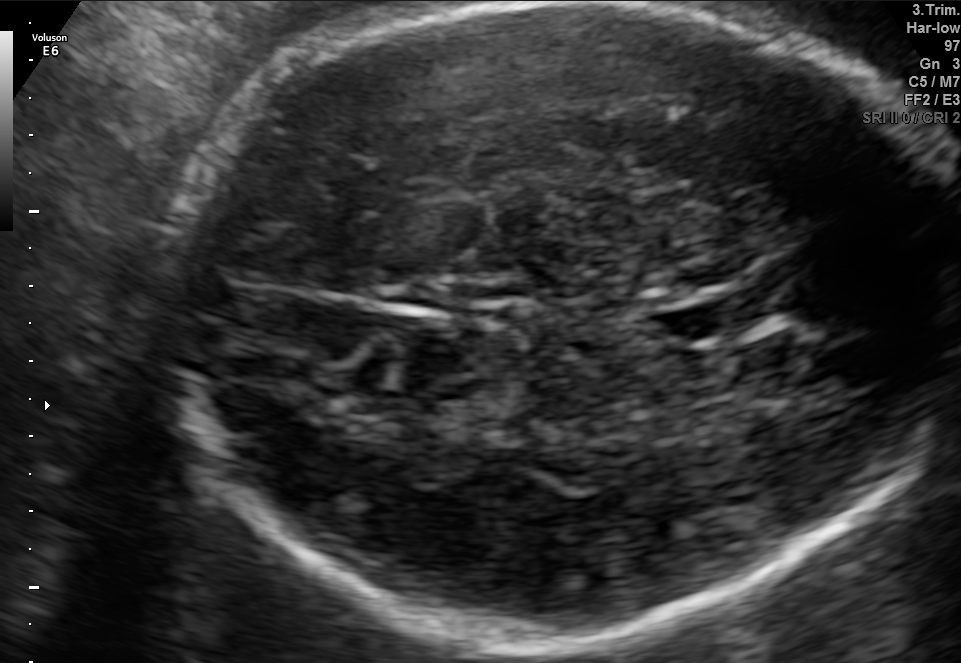
In this fetal brain, trans-thalamic plane, give the bounding box of the fetal head.

[169,3,952,650]